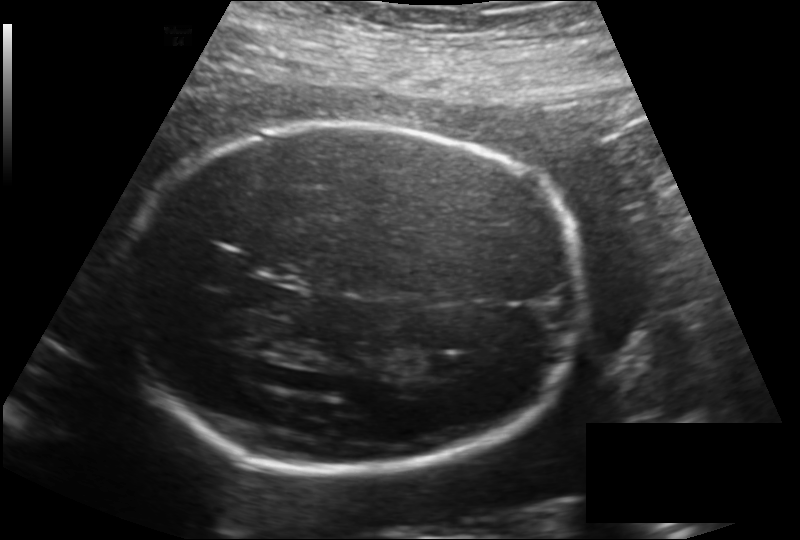
Fetal head ultrasound. Image width: 149.9 mm. Give [x1,y1,x2,y2] bounding boxes for each visible structure among: fetal head, CSP, LV.

Head: [122,125,585,475]
CSP: [242,278,306,322]
Lateral ventricle: [426,353,472,379]